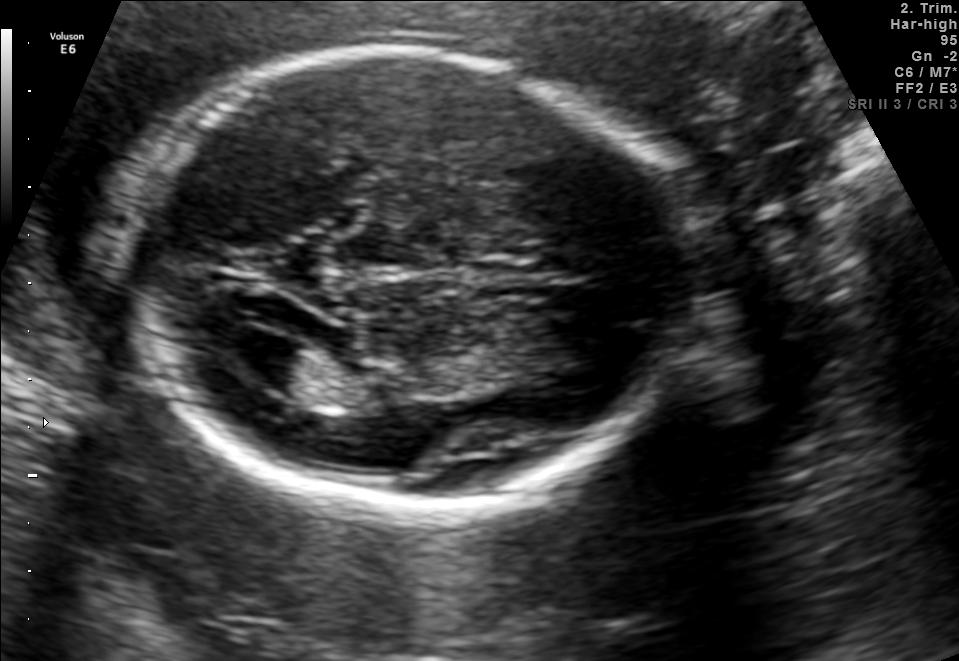
Identify the standard plane in this ultrasound image: fetal abdomen, fetal brain, fetal femur, fetal thorax, maternal cervix, or other. If it's fetal brain and one of the three standard brain planes (trans-thalamic, trans-cerebellum, trans-ventricular), name which.

Fetal brain (trans-ventricular plane)